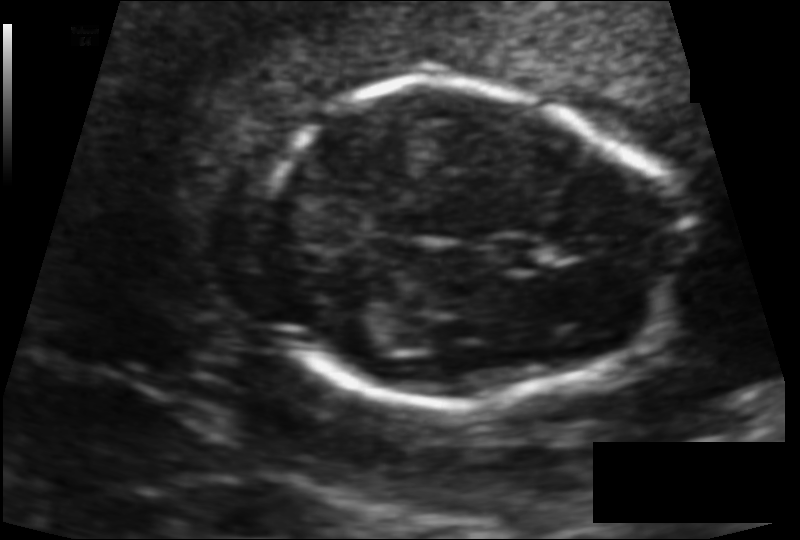
Measure the fetal head circumference shown in this ultrasound image. Image width: 80.4 mm.

Head circumference: 121.3 mm.